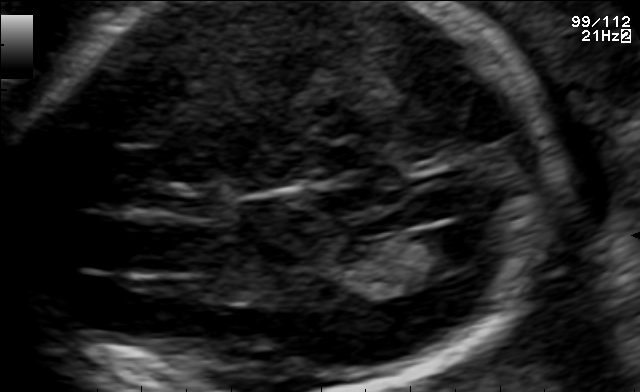
In this fetal brain, trans-ventricular plane, give the bounding box of the lateral ventricle.

[413,212,508,278]